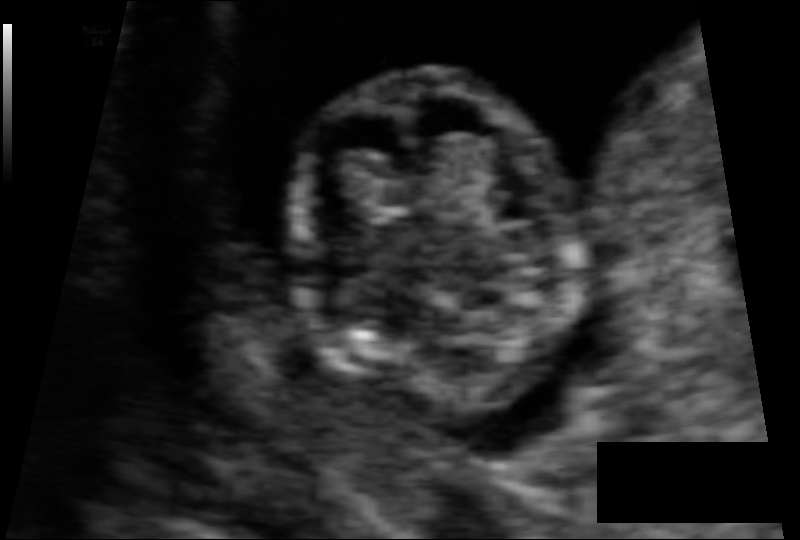
Estimate the fetal head circumference from this 2D ultrasound. Image width: 52.5 mm.

Head circumference: 67.8 mm.